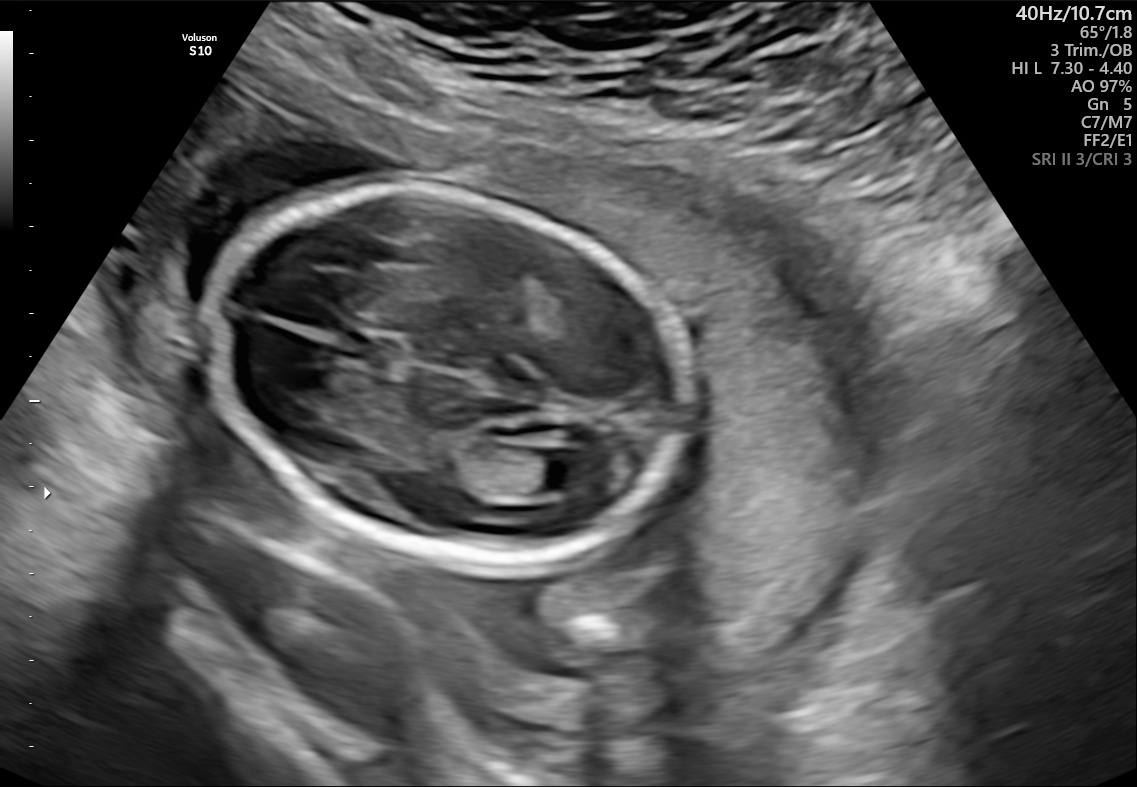
Fetal brain, trans-ventricular plane. Give [x1,y1,x2,y2] bounding boxes for each visible structure among: fetal head, CSP, LV.

Head: [205,183,692,566]
CSP: [340,329,391,370]
Lateral ventricle: [519,448,592,492]